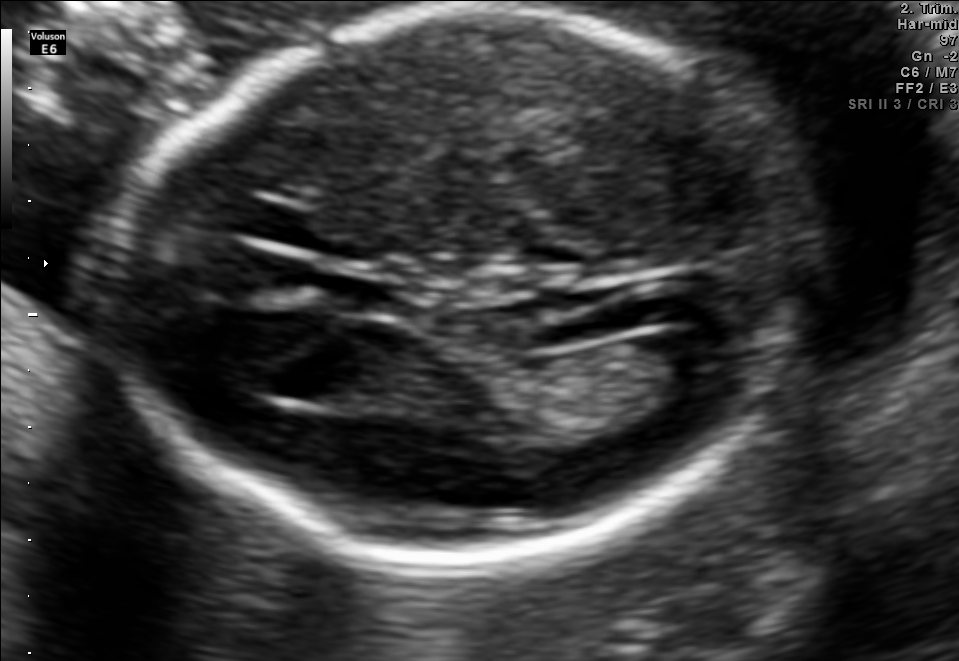
Fetal brain, trans-ventricular plane. Where is the lateral ventricle?

Lateral ventricle bounding box: [634,312,753,405]